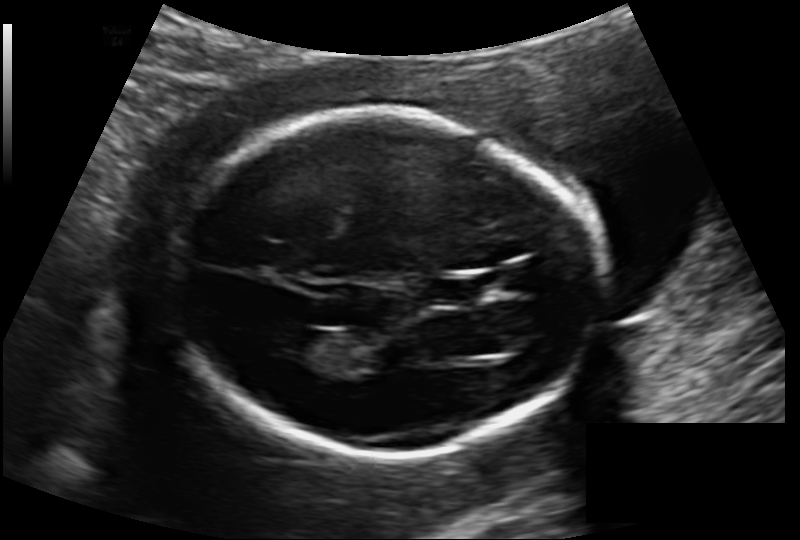
Measure the fetal head circumference shown in this ultrasound image. Image width: 106.3 mm.

Head circumference: 166.8 mm.